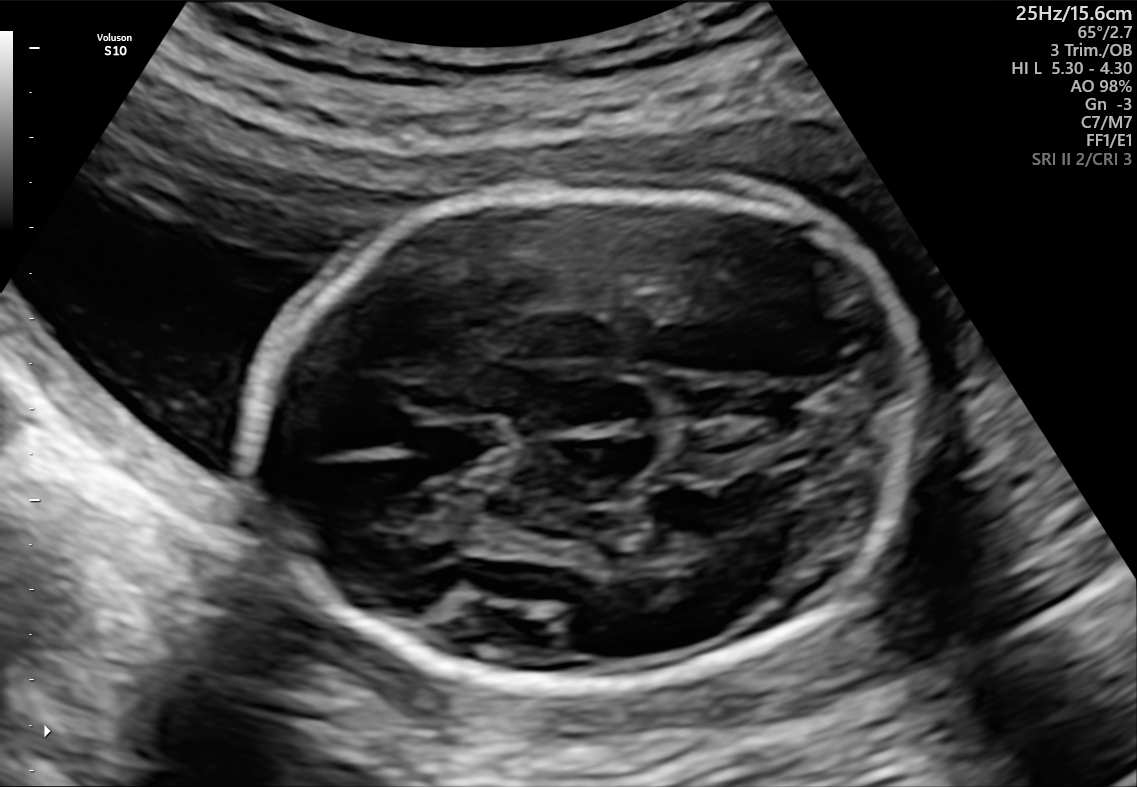
Fetal brain, trans-thalamic plane. Give [x1,y1,x2,y2] bounding boxes for each visible structure among: fetal head, CSP, LV.

Head: [247,182,924,693]
CSP: [416,414,512,476]